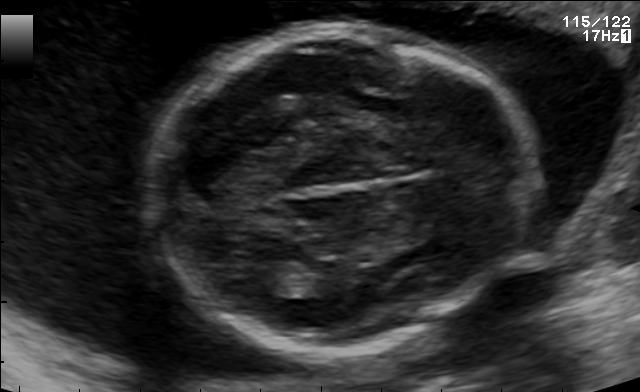
Identify the standard plane in this ultrasound image: fetal abdomen, fetal brain, fetal femur, fetal thorax, maternal cervix, or other. If it's fetal brain and one of the three standard brain planes (trans-thalamic, trans-cerebellum, trans-ventricular), name which.

Fetal brain (trans-thalamic plane)